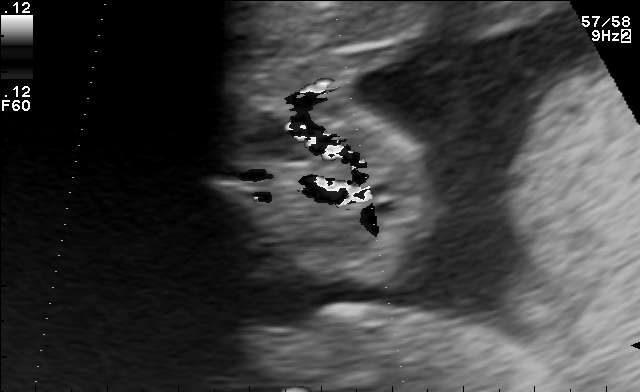
This is a 2D ultrasound frame. Does it show fetal abdomen, fetal brain, fetal femur, fetal thorax, maternal cervix, or other? If it's fetal brain and one of the three standard brain planes (trans-thalamic, trans-cerebellum, trans-ventricular), name which.

Other